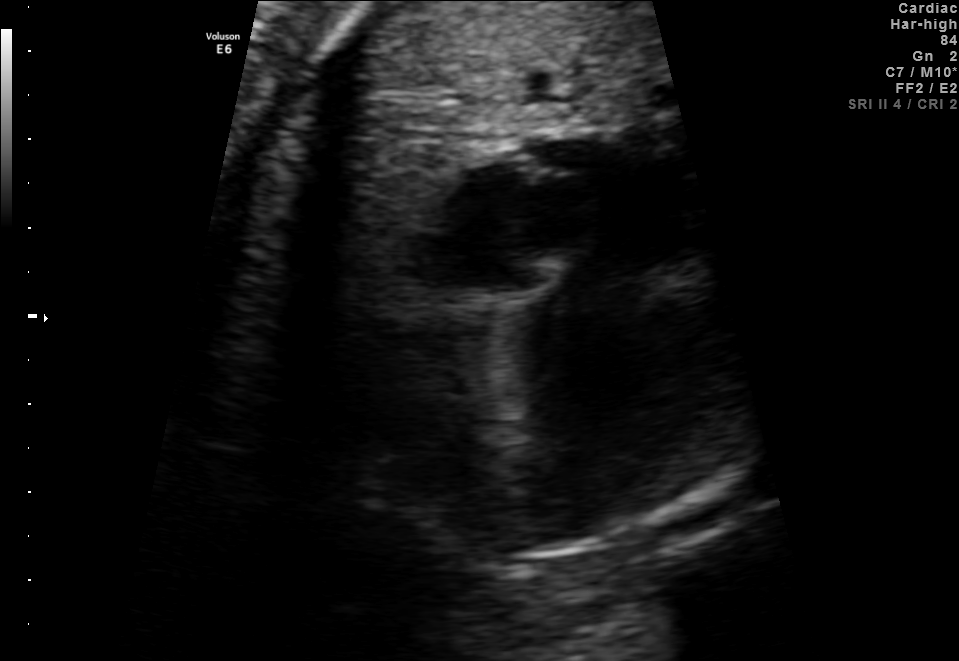
This is a 2D ultrasound frame. Does it show fetal abdomen, fetal brain, fetal femur, fetal thorax, maternal cervix, or other? If it's fetal brain and one of the three standard brain planes (trans-thalamic, trans-cerebellum, trans-ventricular), name which.

Fetal thorax